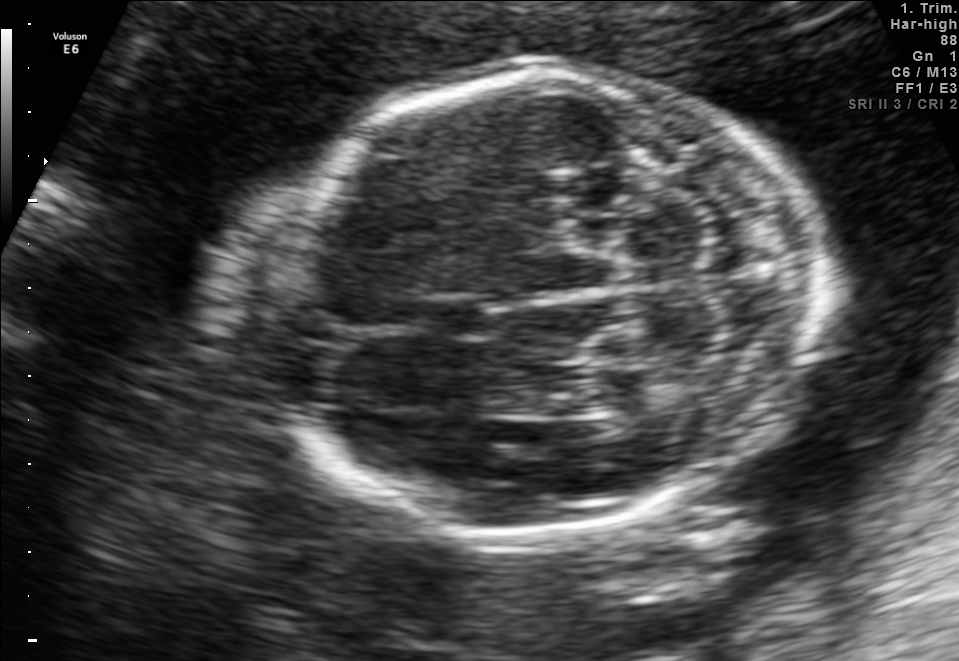
Identify the standard plane in this ultrasound image: fetal abdomen, fetal brain, fetal femur, fetal thorax, maternal cervix, or other. If it's fetal brain and one of the three standard brain planes (trans-thalamic, trans-cerebellum, trans-ventricular), name which.

Fetal brain (trans-cerebellum plane)